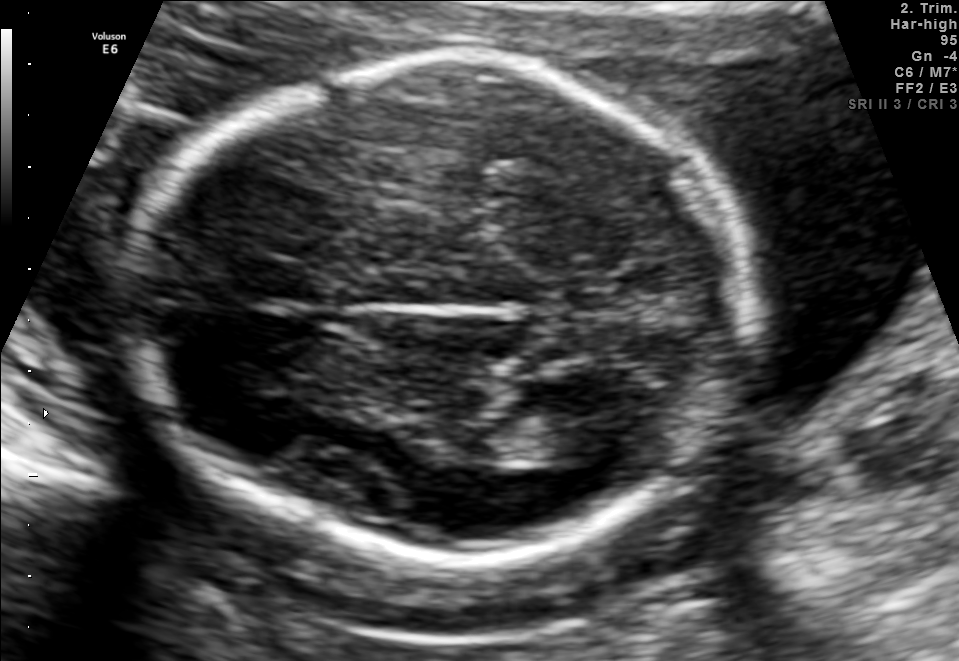
Fetal brain, trans-thalamic plane. Locate the lateral ventricle.

Lateral ventricle: [515,409,619,469]